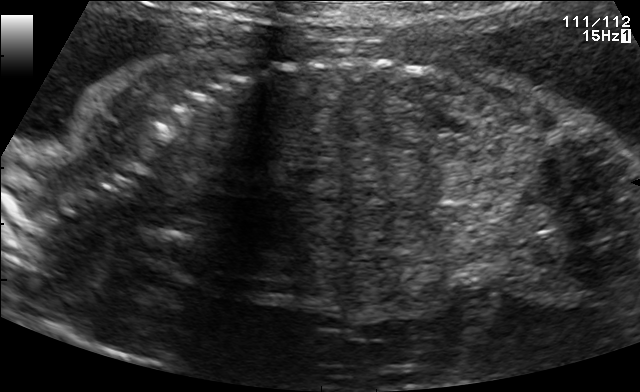
Which standard ultrasound plane is shown: fetal abdomen, fetal brain, fetal femur, fetal thorax, maternal cervix, or other? If it's fetal brain and one of the three standard brain planes (trans-thalamic, trans-cerebellum, trans-ventricular), name which.

Other